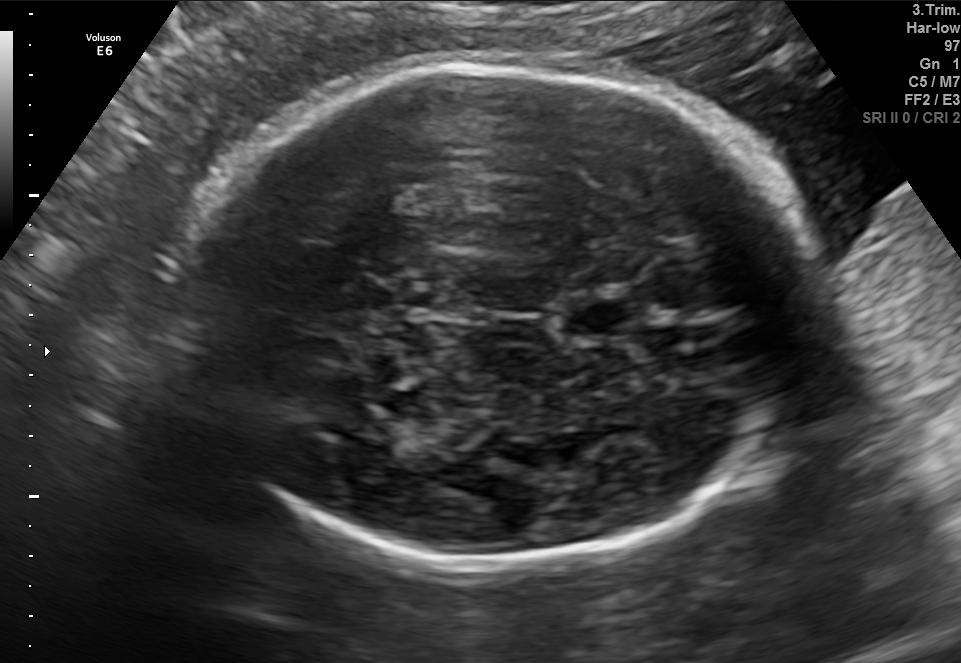
In this fetal brain, trans-thalamic plane, give bounding boxes for the head outline, cavum septum pellucidum (CSP), and lateral ventricle (LV), where visible.

Head: [181,64,814,569]
CSP: [562,298,634,337]